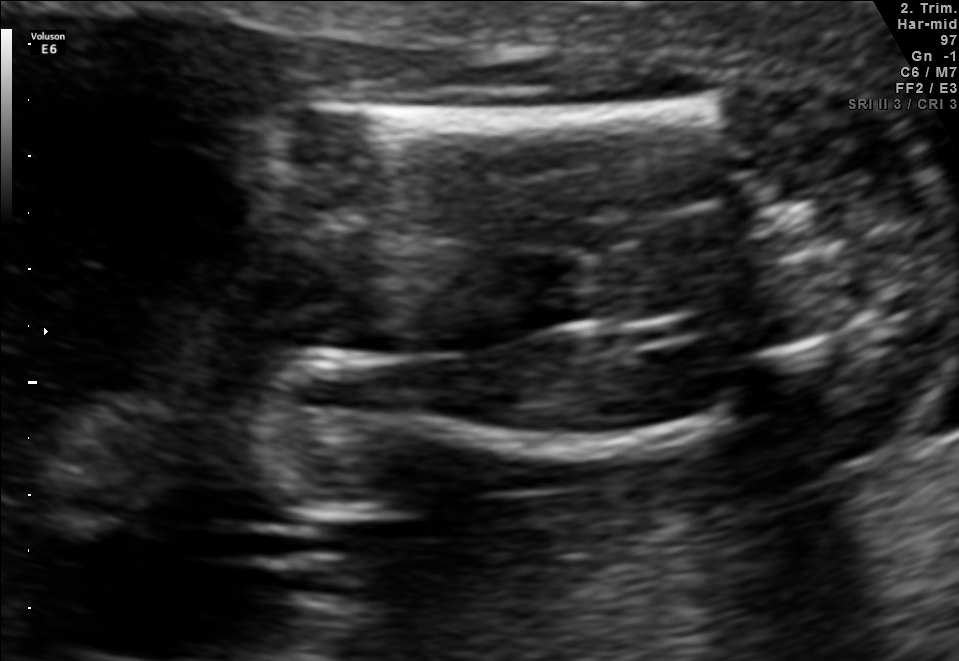
This is a 2D ultrasound frame. Does it show fetal abdomen, fetal brain, fetal femur, fetal thorax, maternal cervix, or other? If it's fetal brain and one of the three standard brain planes (trans-thalamic, trans-cerebellum, trans-ventricular), name which.

Fetal femur